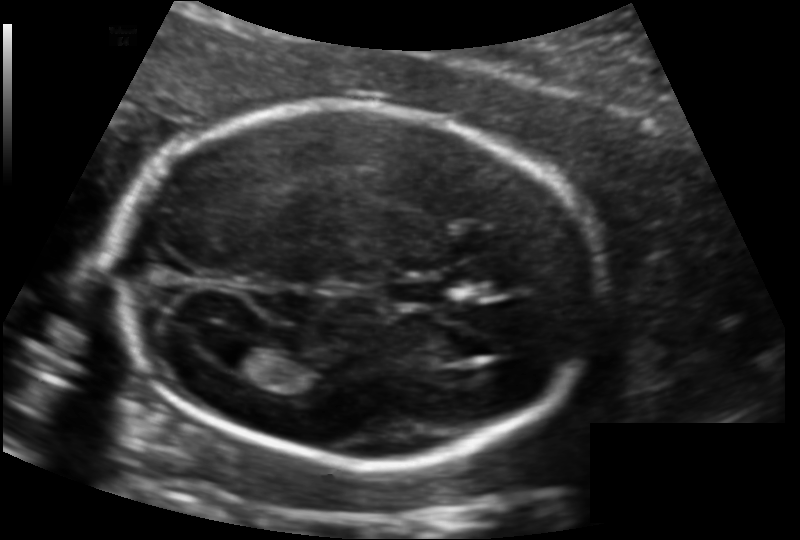
From this fetal ultrasound, estimate the head circumference (image width 107.1 mm).

Head circumference: 183.8 mm.